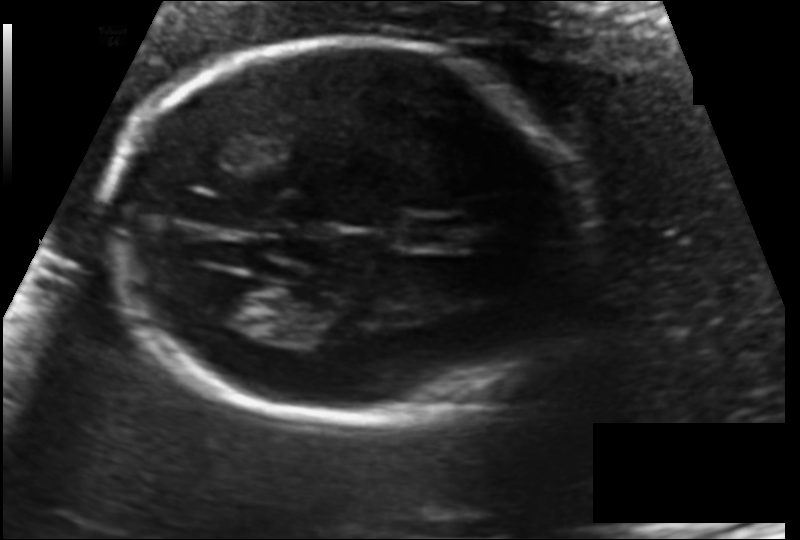
Estimate the fetal head circumference from this 2D ultrasound. Image width: 97.9 mm.

Head circumference: 170.2 mm.